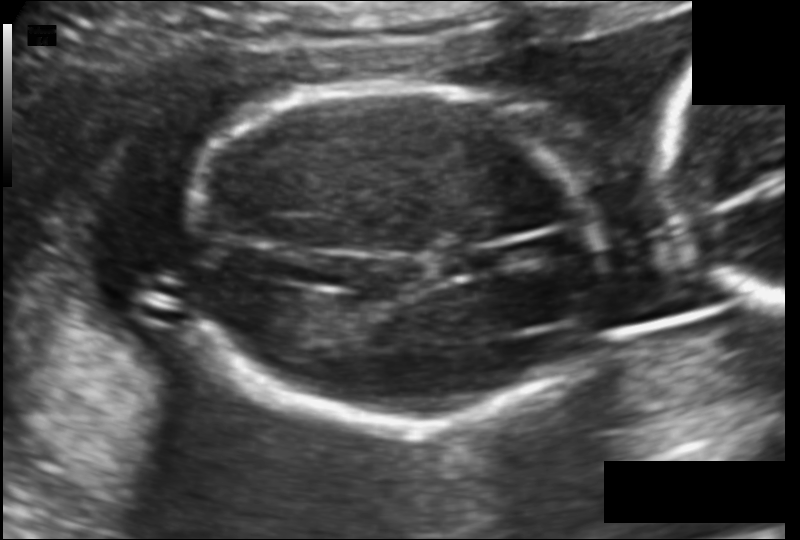
In this fetal head ultrasound, give bounding boxes for the head outline, cavum septum pellucidum (CSP), and lateral ventricle (LV), where visible. Image width: 94.3 mm.

Head: [183,83,601,425]
CSP: [441,248,486,277]